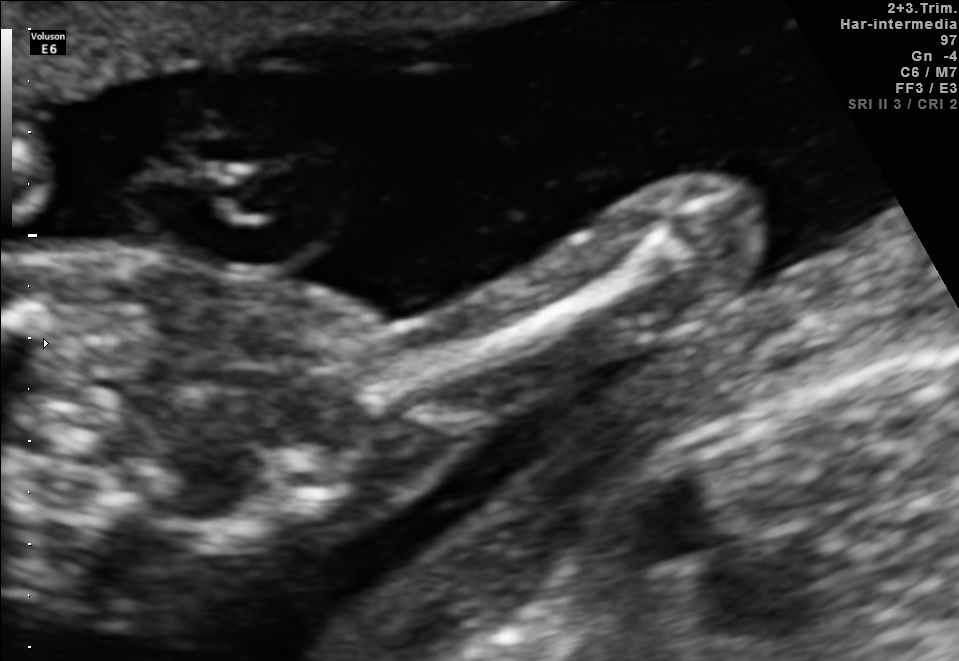
Which standard ultrasound plane is shown: fetal abdomen, fetal brain, fetal femur, fetal thorax, maternal cervix, or other? If it's fetal brain and one of the three standard brain planes (trans-thalamic, trans-cerebellum, trans-ventricular), name which.

Other